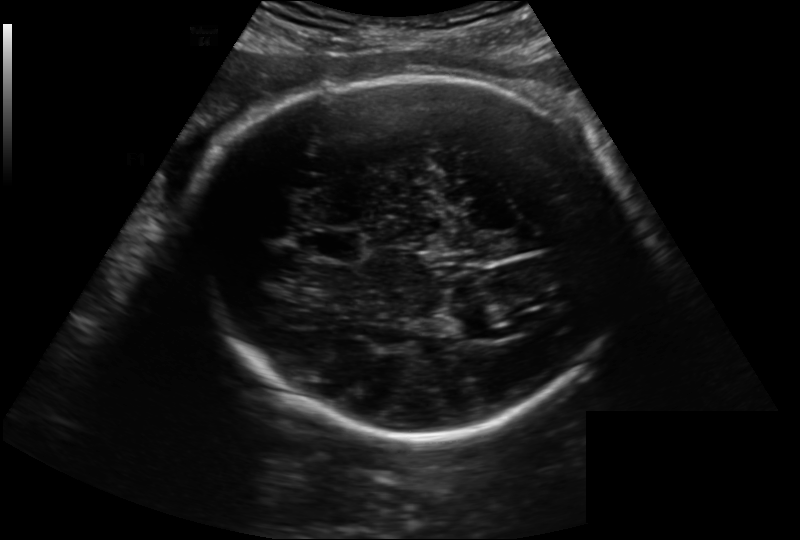
In this fetal head ultrasound, give the bounding box of the fetal head. Image width: 177.3 mm.

[182,76,633,433]